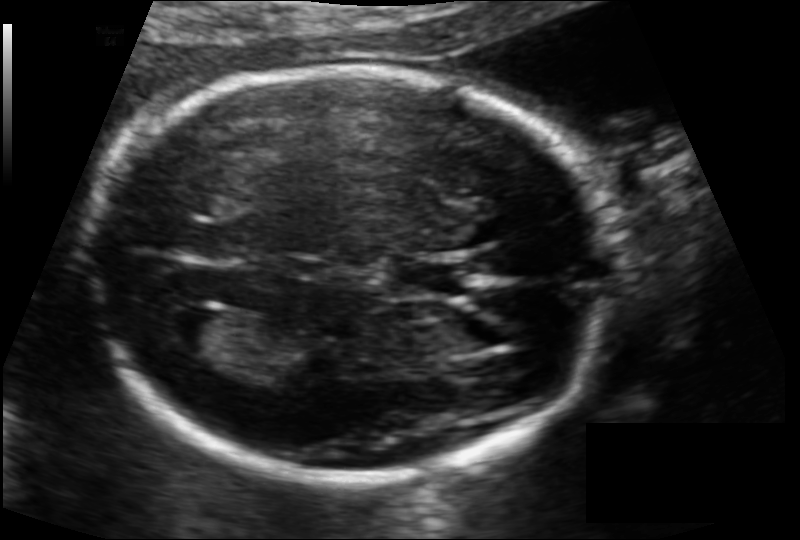
Fetal head ultrasound. Image width: 91.1 mm. Locate the fetal head and, if visible, the cavum septum pellucidum (CSP) and lateral ventricle (LV). Give bounding boxes as [x1,y1,x2,y2].

Head: [98,66,610,479]
CSP: [388,257,469,297]
Lateral ventricle: [157,302,228,358]